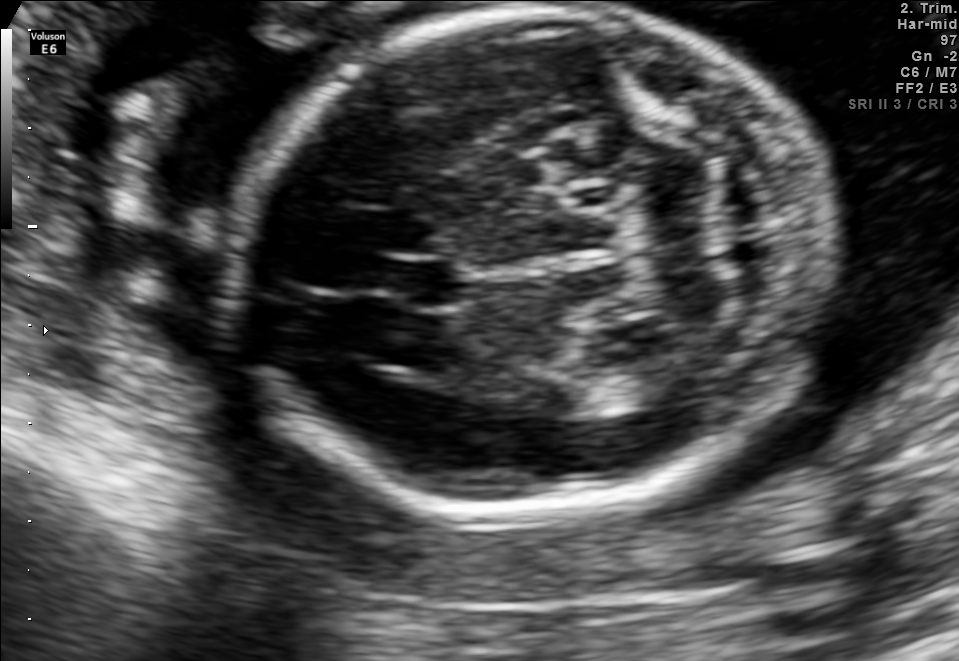
In this fetal brain, trans-cerebellum plane, give bounding boxes for the head outline, cavum septum pellucidum (CSP), and lateral ventricle (LV), where visible.

Head: [236,10,833,515]
CSP: [392,253,463,313]